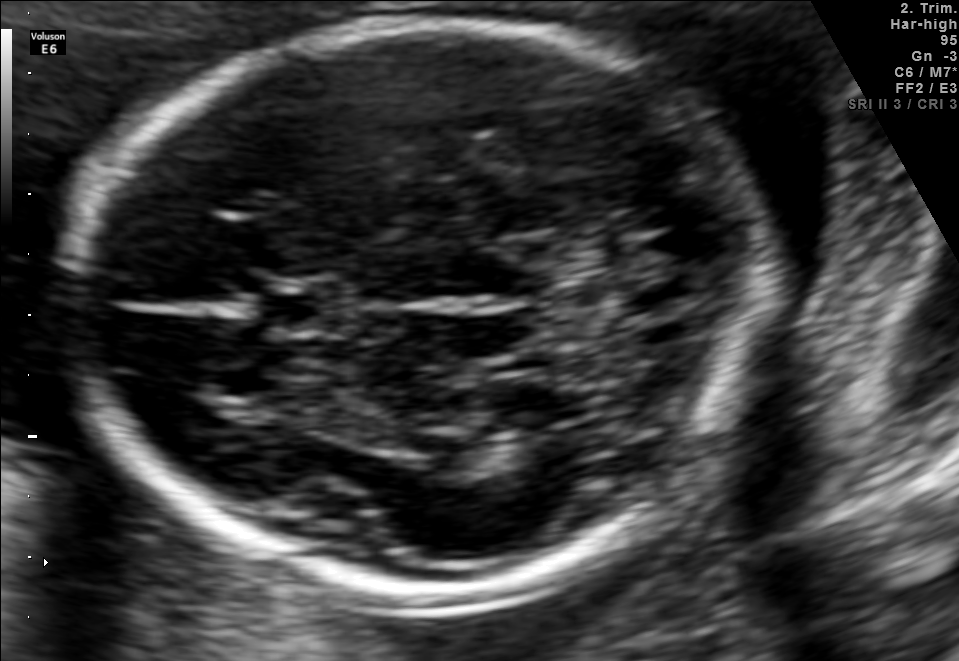
Fetal brain, trans-thalamic plane. Locate the fetal head.

Head: [70,24,781,597]